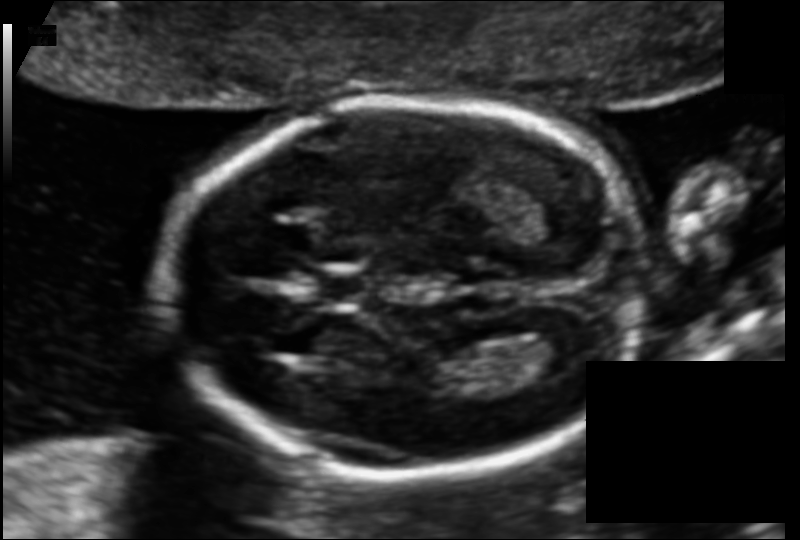
In this fetal head ultrasound, give bounding boxes for the head outline, cavum septum pellucidum (CSP), and lateral ventricle (LV), where visible. Image width: 87.9 mm.

Head: [160,100,638,474]
CSP: [313,273,374,303]
Lateral ventricle: [512,315,591,384]